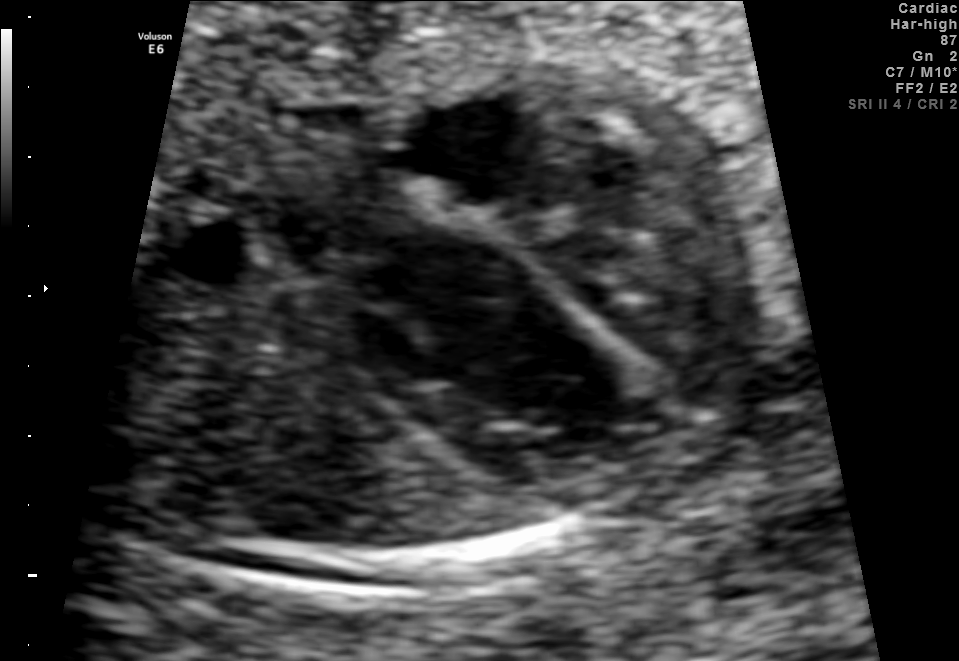
Identify the standard plane in this ultrasound image: fetal abdomen, fetal brain, fetal femur, fetal thorax, maternal cervix, or other. If it's fetal brain and one of the three standard brain planes (trans-thalamic, trans-cerebellum, trans-ventricular), name which.

Fetal thorax